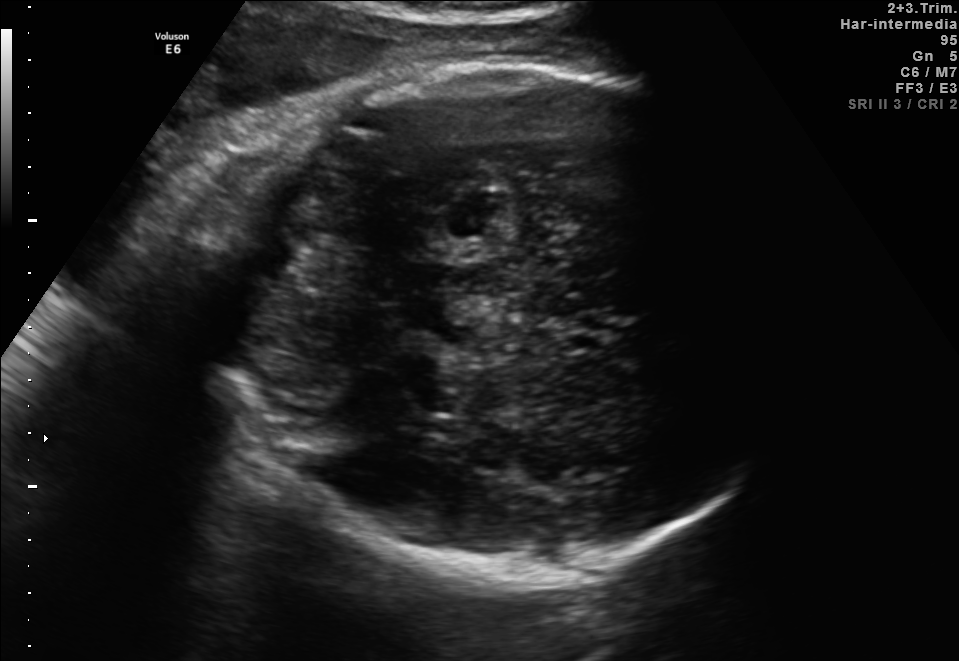
Which standard ultrasound plane is shown: fetal abdomen, fetal brain, fetal femur, fetal thorax, maternal cervix, or other? If it's fetal brain and one of the three standard brain planes (trans-thalamic, trans-cerebellum, trans-ventricular), name which.

Fetal brain (trans-thalamic plane)